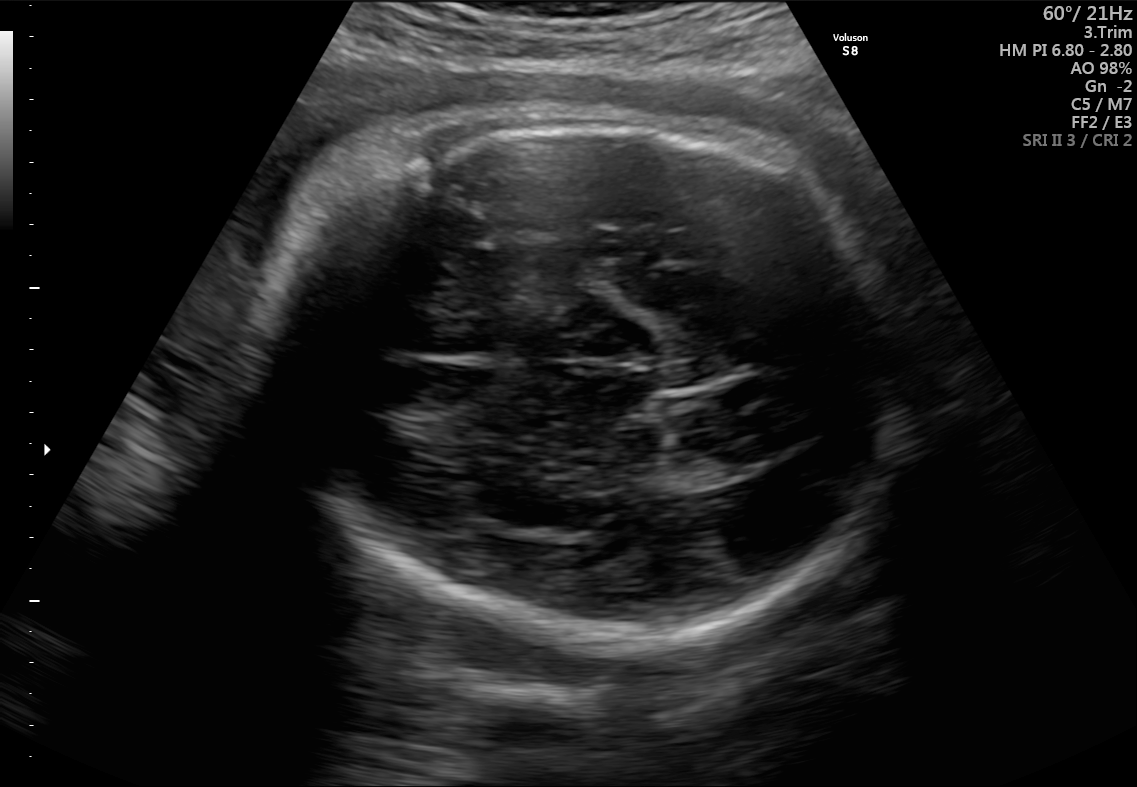
In this fetal brain, trans-thalamic plane, give bounding boxes for the head outline, cavum septum pellucidum (CSP), and lateral ventricle (LV), where visible.

Head: [280,111,909,650]
Lateral ventricle: [706,430,779,486]